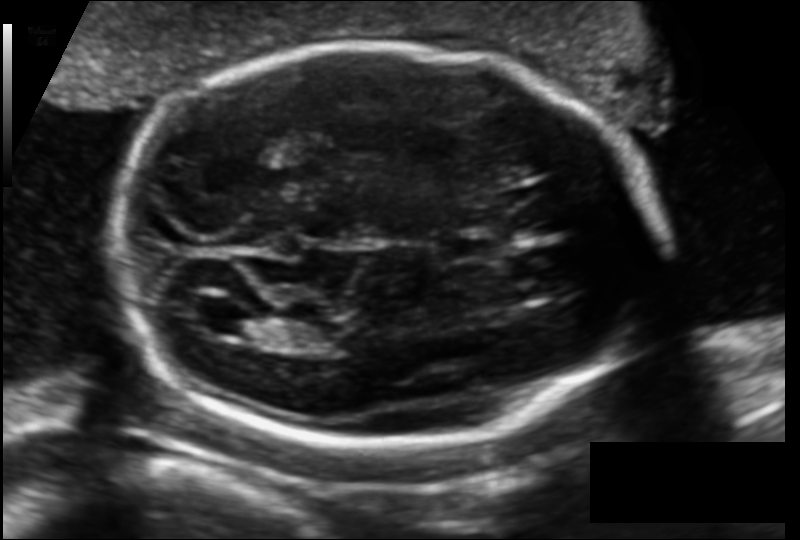
Fetal head ultrasound. Image width: 103.4 mm. Where is the fetal head?

Head bounding box: [113,45,658,441]